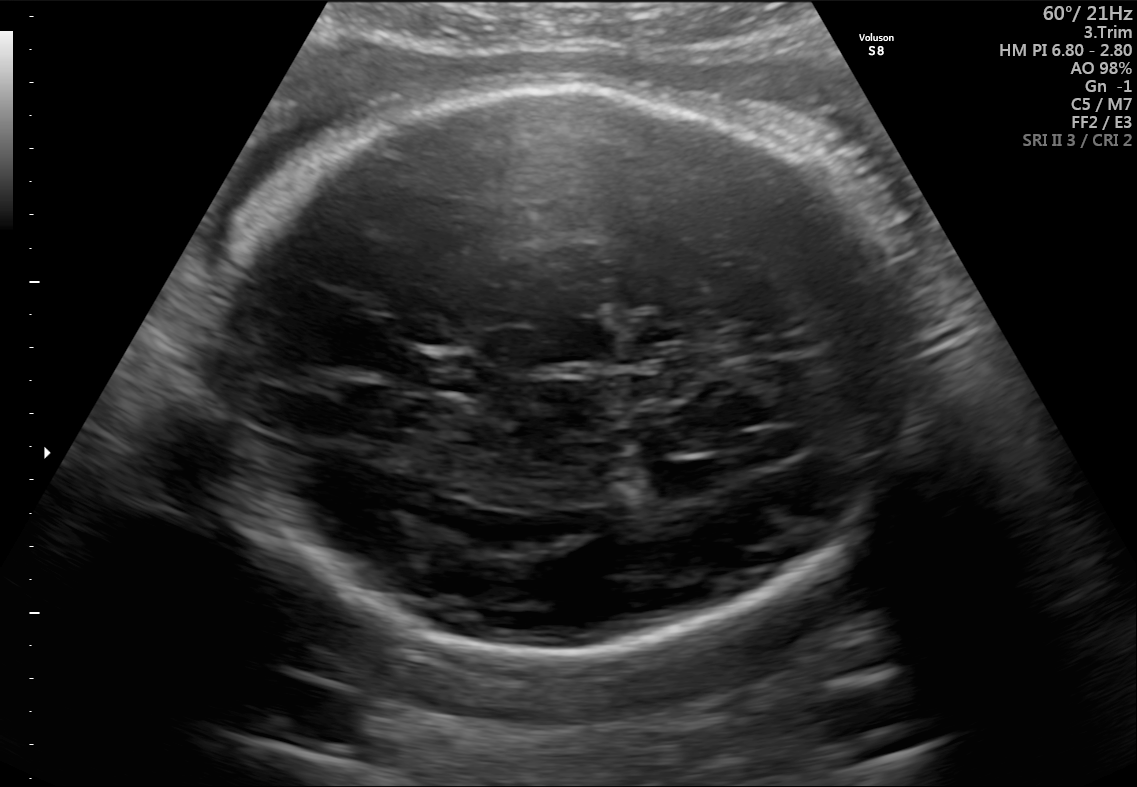
Fetal brain, trans-thalamic plane. Locate the cavum septum pellucidum.

CSP: [415,353,483,393]